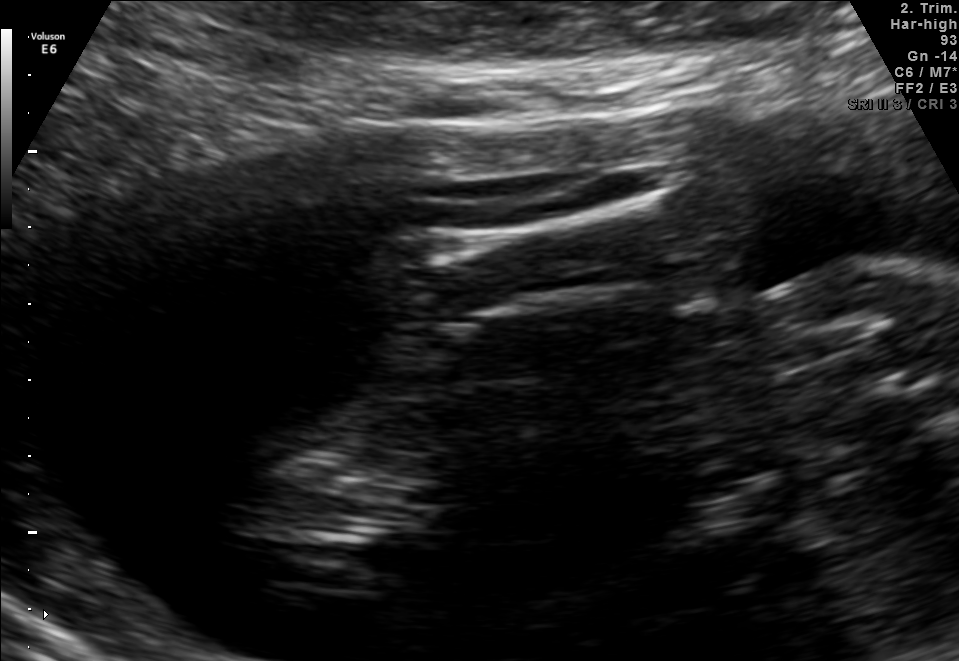
Identify the standard plane in this ultrasound image: fetal abdomen, fetal brain, fetal femur, fetal thorax, maternal cervix, or other. If it's fetal brain and one of the three standard brain planes (trans-thalamic, trans-cerebellum, trans-ventricular), name which.

Other